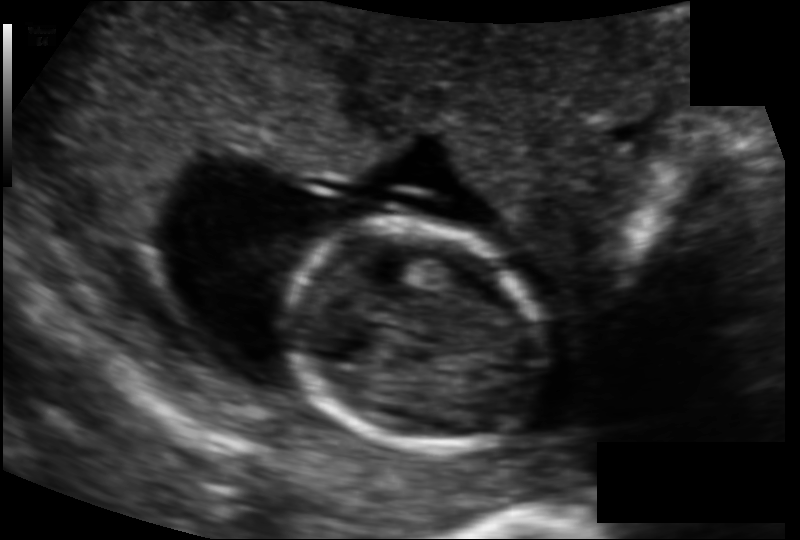
From this fetal ultrasound, estimate the head circumference (image width 91.0 mm).

Head circumference: 90.8 mm.